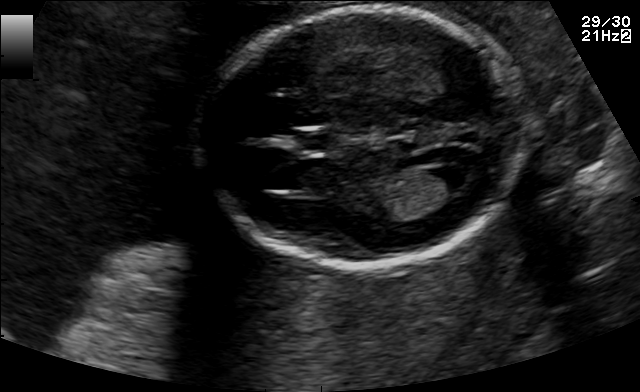
In this fetal brain, trans-ventricular plane, give bounding boxes for the head outline, cavum septum pellucidum (CSP), and lateral ventricle (LV), where visible.

Head: [195,4,539,275]
CSP: [296,131,329,149]
Lateral ventricle: [430,158,484,197]